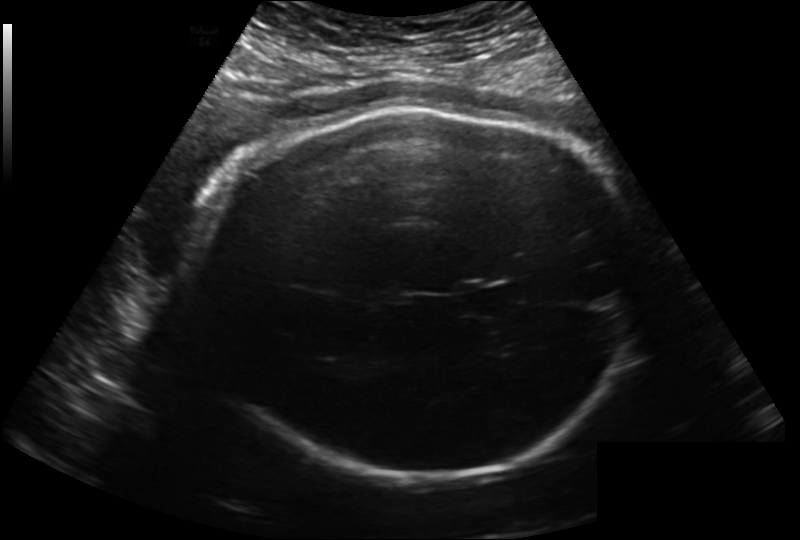
What is the fetal head circumference? Image width is 177.2 mm.

291.4 mm